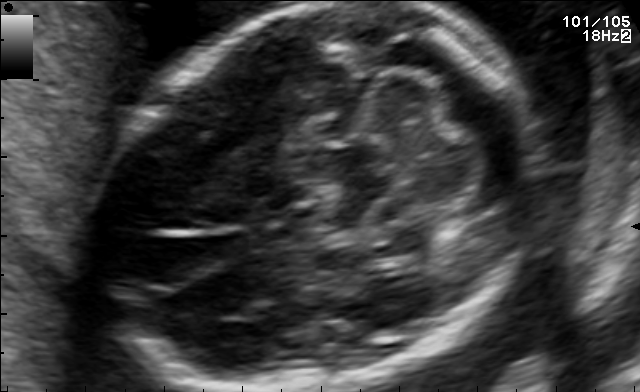
Classify this ultrasound image as one of these — fetal abdomen, fetal brain, fetal femur, fetal thorax, maternal cervix, or other. If it's fetal brain and one of the three standard brain planes (trans-thalamic, trans-cerebellum, trans-ventricular), name which.

Fetal brain (trans-cerebellum plane)